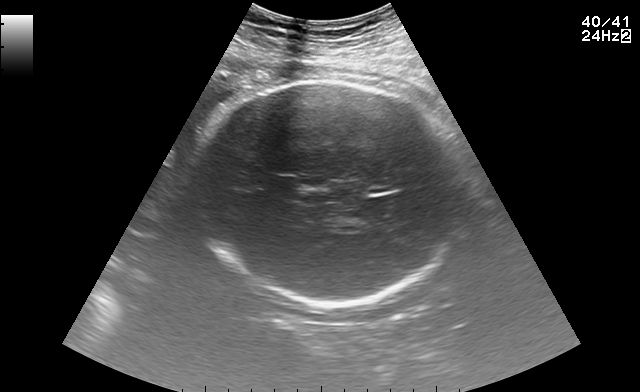
Fetal brain, trans-thalamic plane. Locate the fetal head and, if visible, the cavum septum pellucidum (CSP) and lateral ventricle (LV). Give bounding boxes as [x1,y1,x2,y2].

Head: [194,81,460,309]